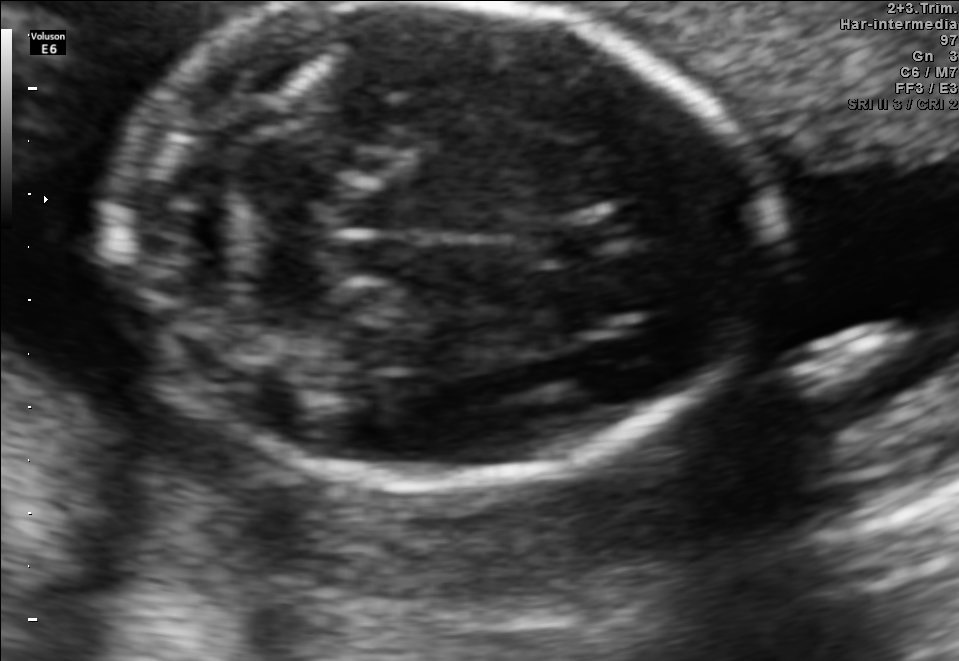
Identify the standard plane in this ultrasound image: fetal abdomen, fetal brain, fetal femur, fetal thorax, maternal cervix, or other. If it's fetal brain and one of the three standard brain planes (trans-thalamic, trans-cerebellum, trans-ventricular), name which.

Fetal brain (trans-cerebellum plane)